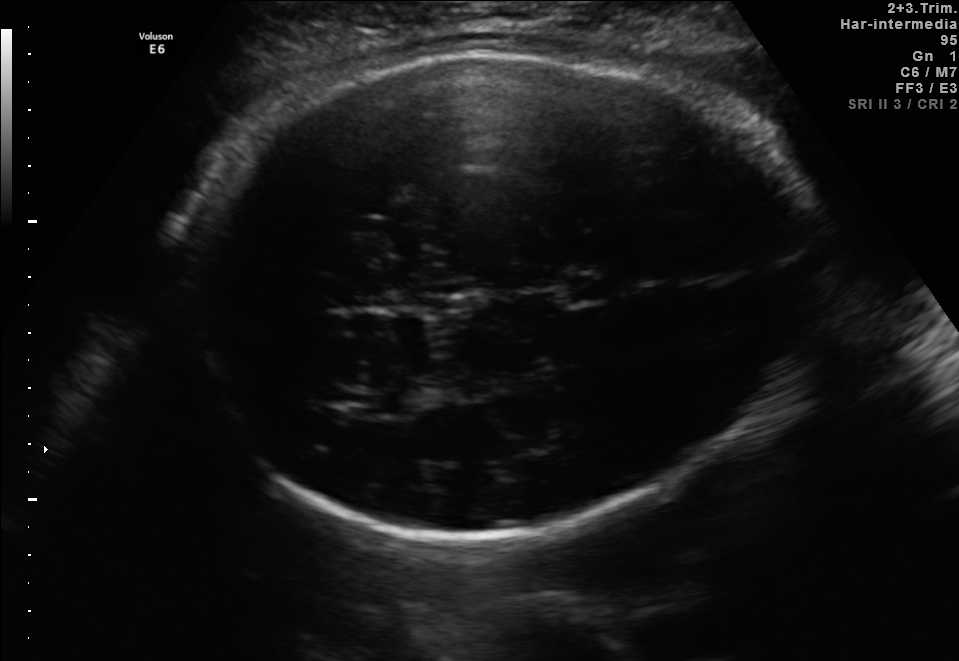
Fetal brain, trans-thalamic plane. Where is the fetal head?

Head bounding box: [179,54,804,545]